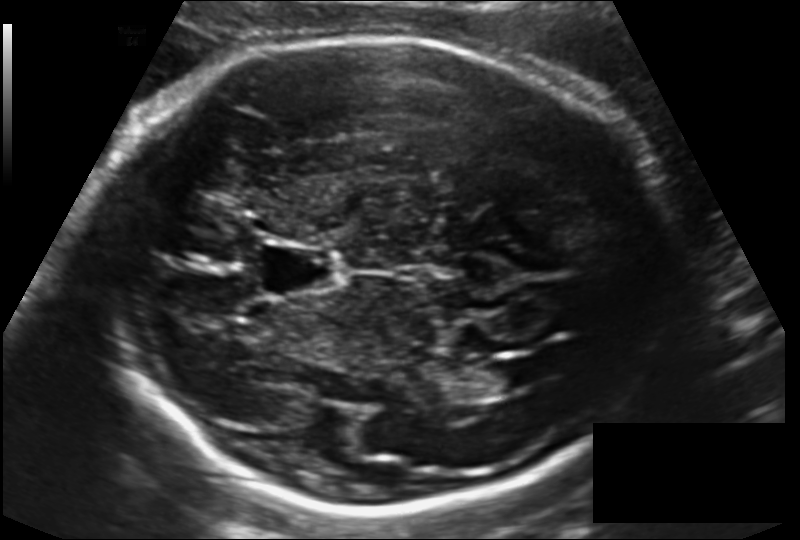
Fetal head ultrasound. Image width: 123.9 mm. Where is the lateral ventricle?

Lateral ventricle bounding box: [470,357,527,399]